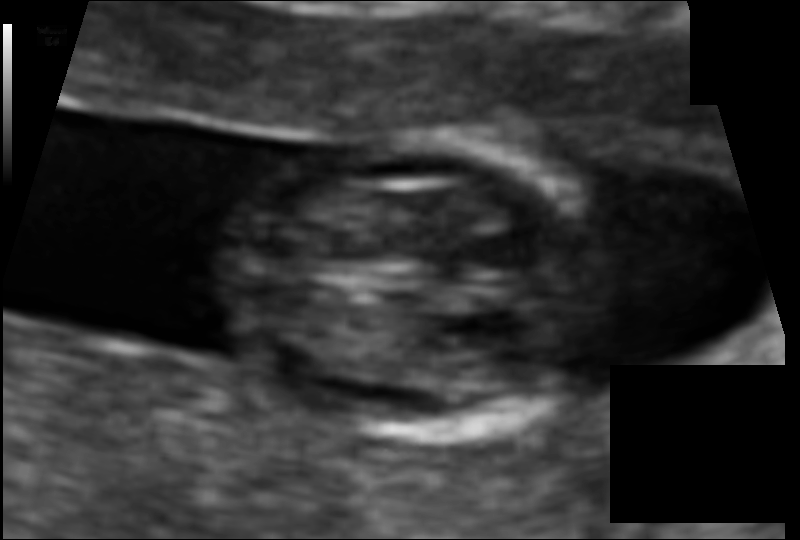
In this fetal head ultrasound, give the bounding box of the fetal head. Image width: 53.7 mm.

[228,138,606,441]